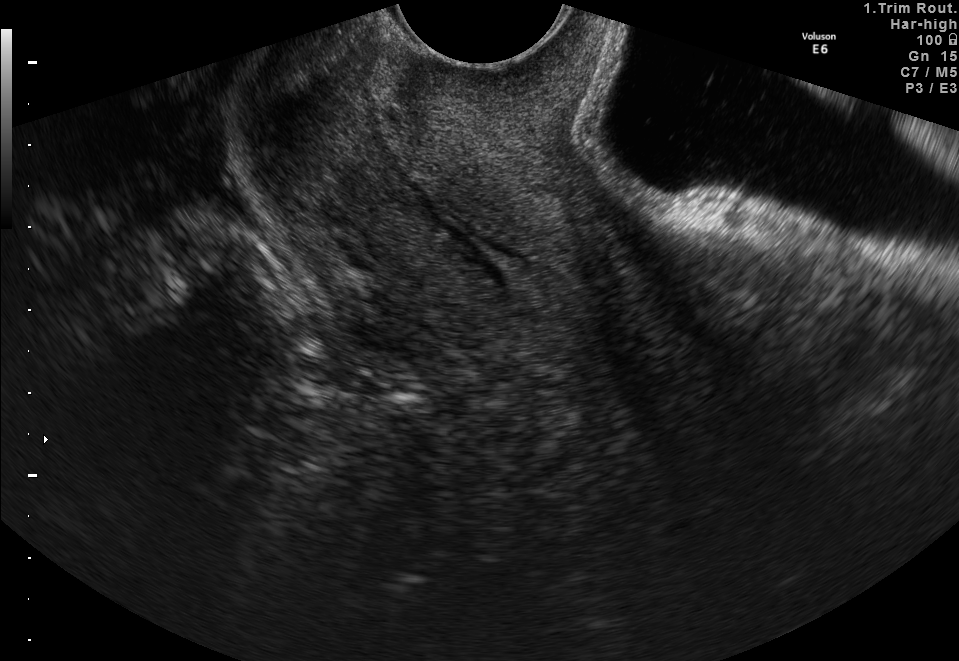
This is a 2D ultrasound frame. Does it show fetal abdomen, fetal brain, fetal femur, fetal thorax, maternal cervix, or other? If it's fetal brain and one of the three standard brain planes (trans-thalamic, trans-cerebellum, trans-ventricular), name which.

Maternal cervix